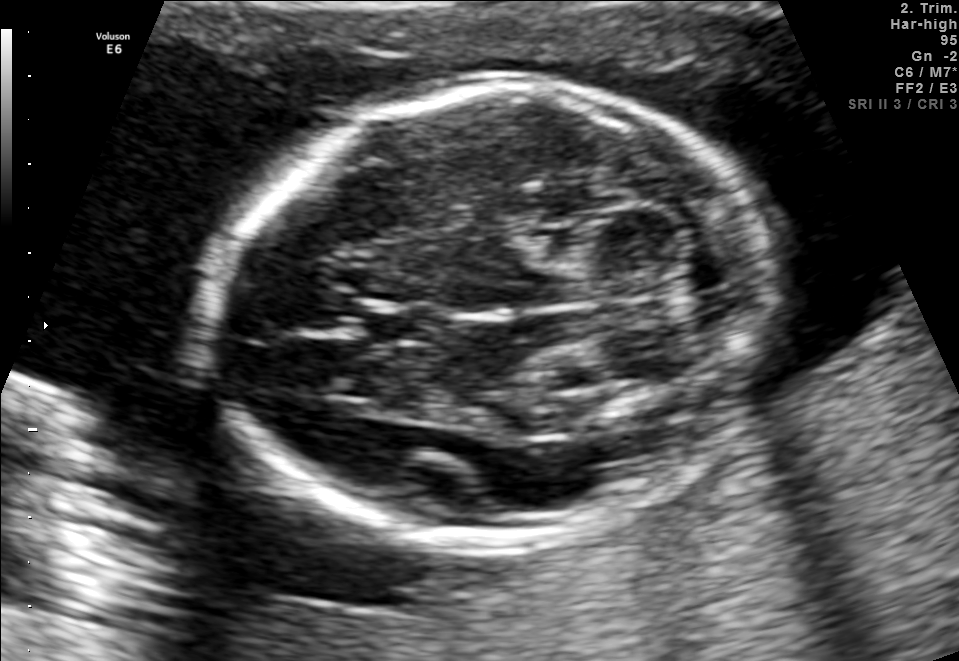
Fetal brain, trans-cerebellum plane. Locate the fetal head.

Head: [205,87,764,540]